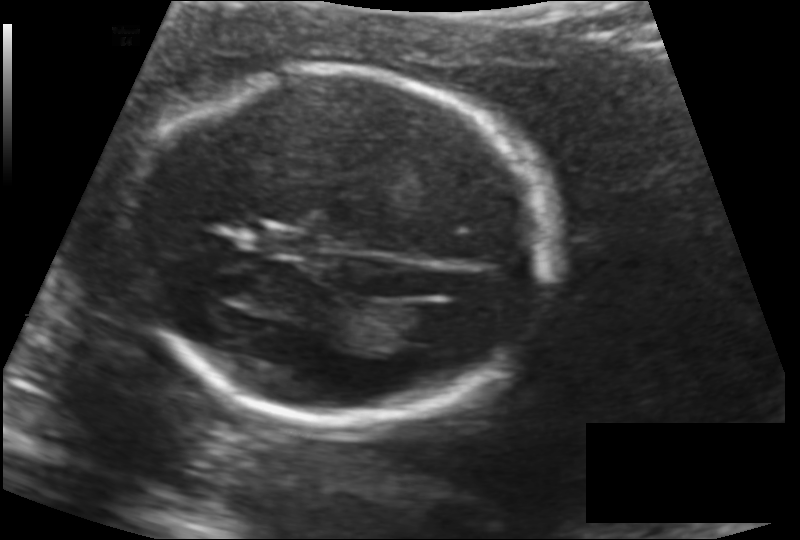
Fetal head ultrasound. Image width: 105.6 mm. Locate the lateral ventricle.

Lateral ventricle: [393,303,454,343]